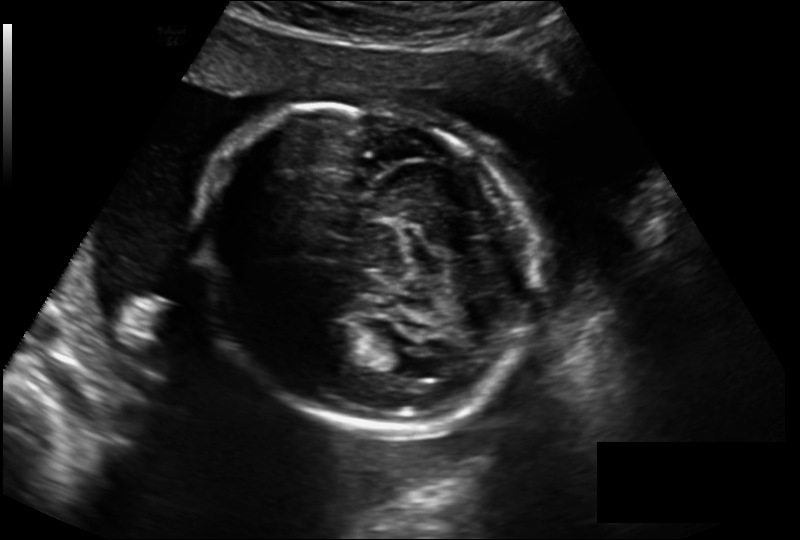
Measure the fetal head circumference shown in this ultrasound image. Image width: 168.7 mm.

Head circumference: 229.4 mm.